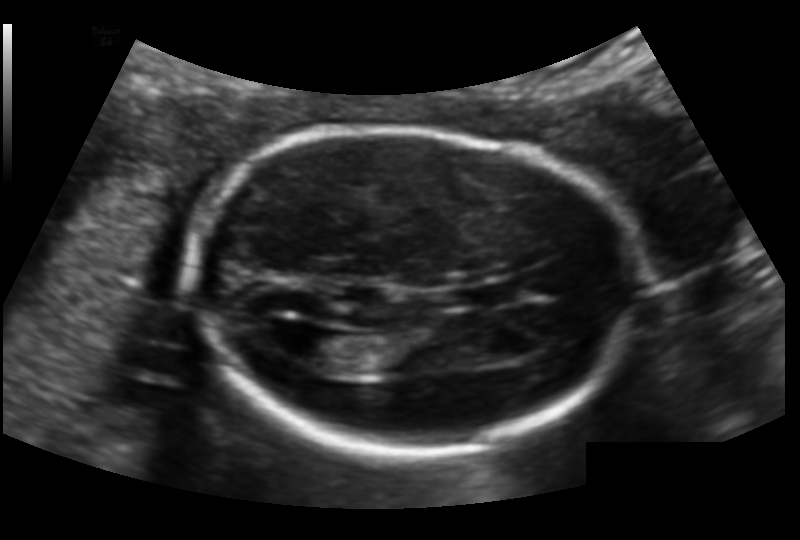
Measure the fetal head circumference shown in this ultrasound image. Image width: 105.5 mm.

Head circumference: 167.1 mm.